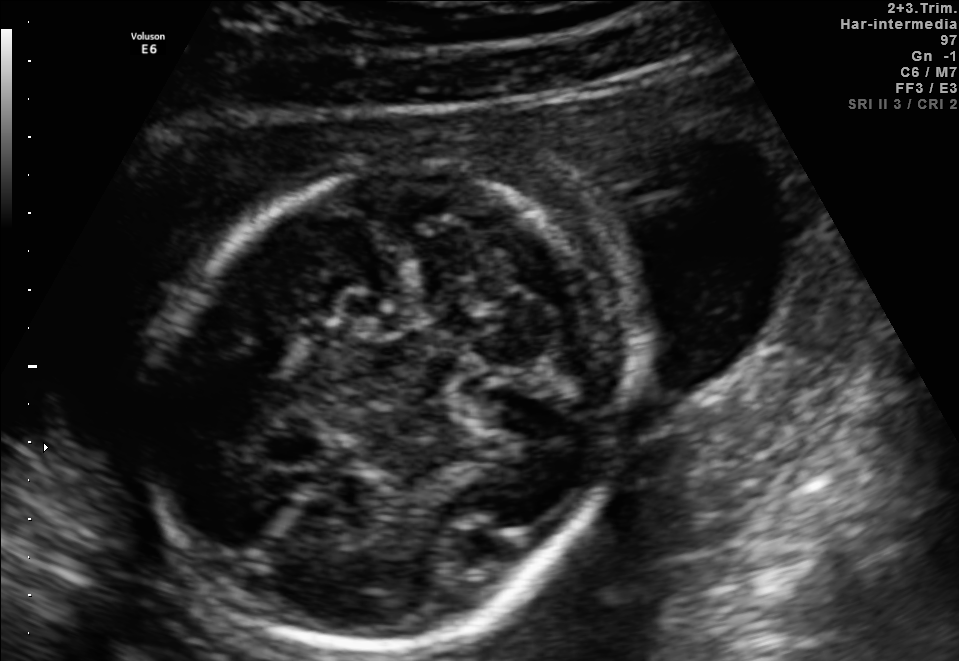
Fetal brain, trans-cerebellum plane. Where is the fetal head?

Head bounding box: [153,162,616,647]